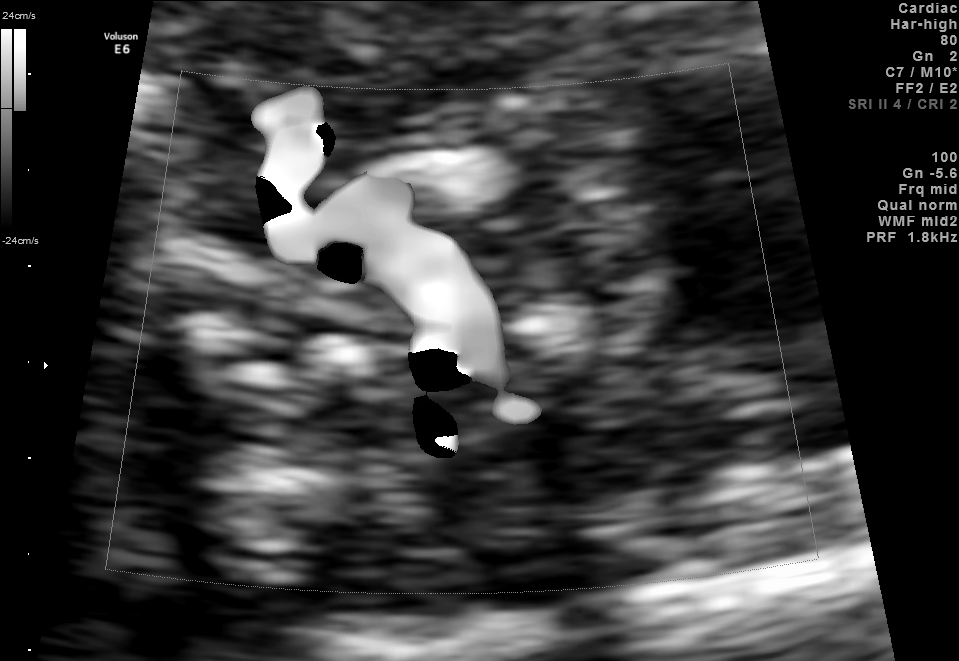
Identify the standard plane in this ultrasound image: fetal abdomen, fetal brain, fetal femur, fetal thorax, maternal cervix, or other. If it's fetal brain and one of the three standard brain planes (trans-thalamic, trans-cerebellum, trans-ventricular), name which.

Other